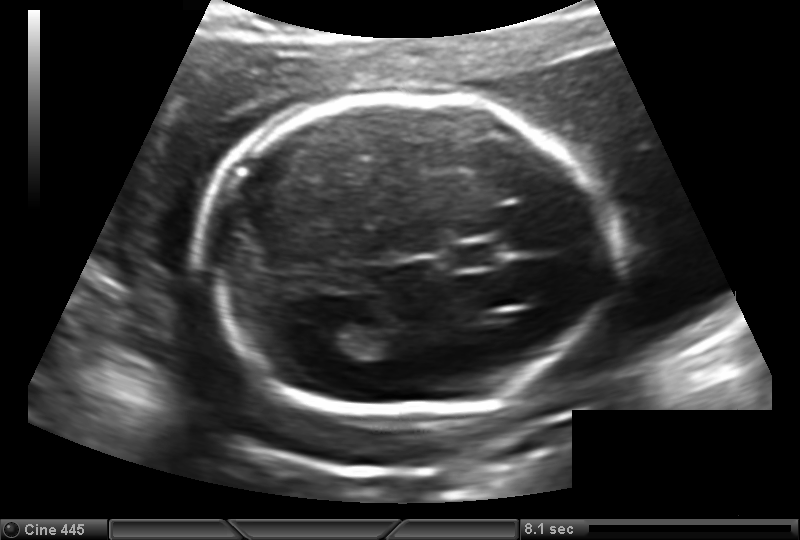
From this fetal ultrasound, estimate the head circumference (image width 119.4 mm).

Head circumference: 180.6 mm.